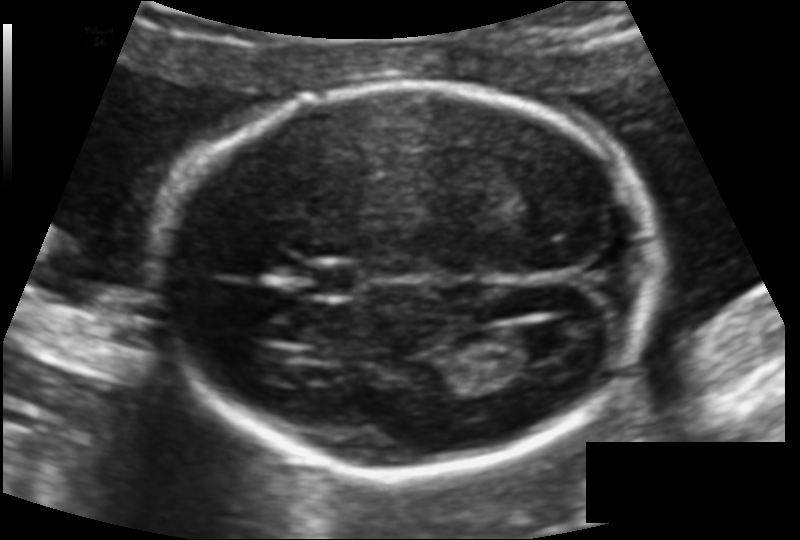
In this fetal head ultrasound, give the bounding box of the fetal head. Image width: 93.9 mm.

[162,83,653,472]